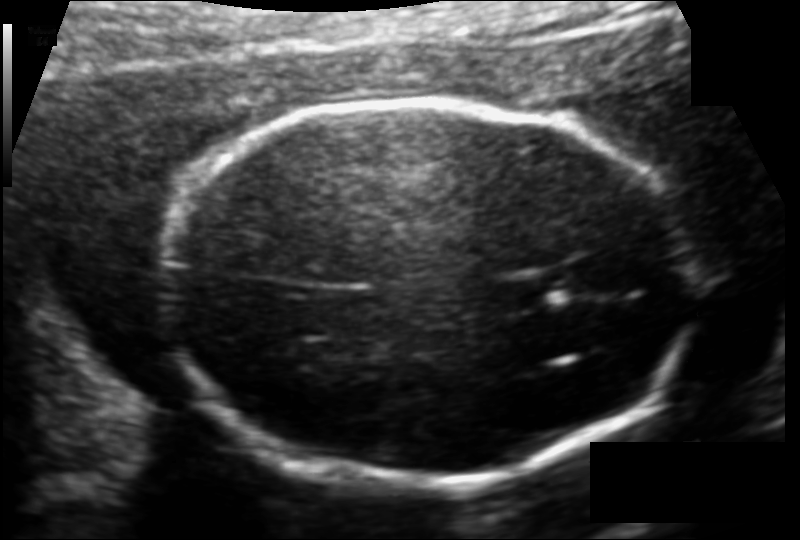
Fetal head ultrasound. Image width: 95.0 mm. Where is the cavum septum pellucidum?

CSP bounding box: [494,267,563,313]